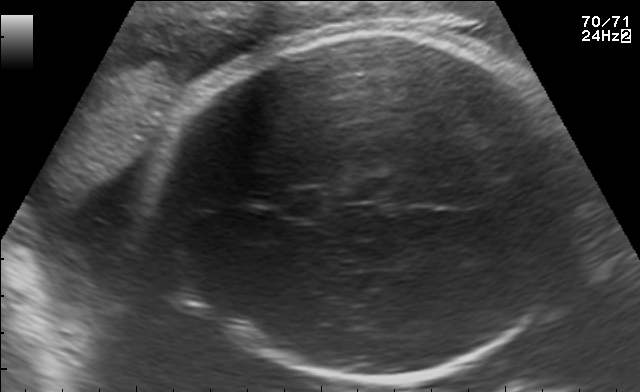
In this fetal brain, trans-thalamic plane, give the bounding box of the cavum septum pellucidum.

[275,188,325,219]